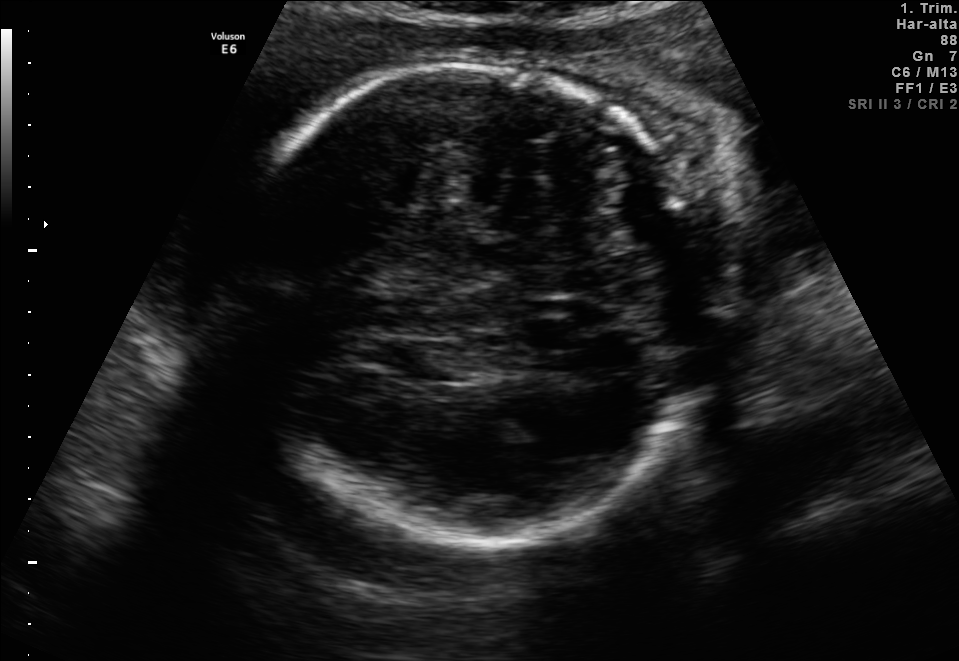
In this fetal brain, trans-thalamic plane, give bounding boxes for the head outline, cavum septum pellucidum (CSP), and lateral ventricle (LV), where visible.

Head: [227,63,708,544]